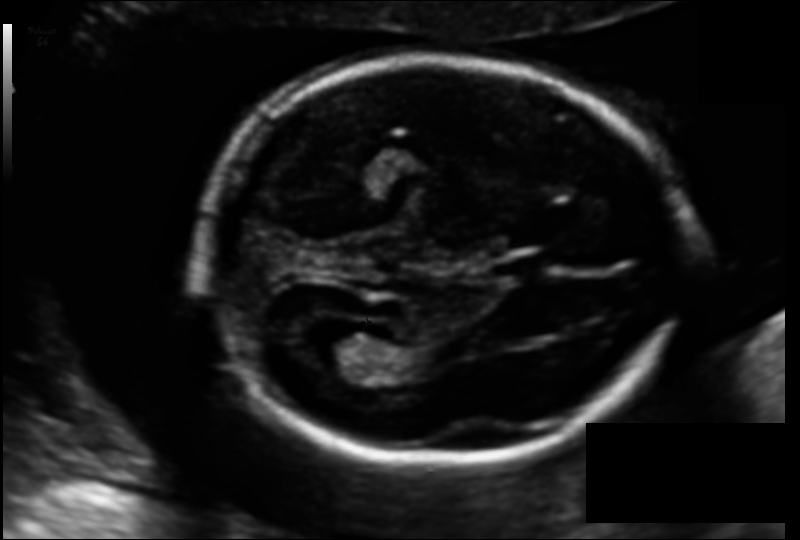
From this fetal ultrasound, estimate the head circumference (image width 97.9 mm).

Head circumference: 176.5 mm.